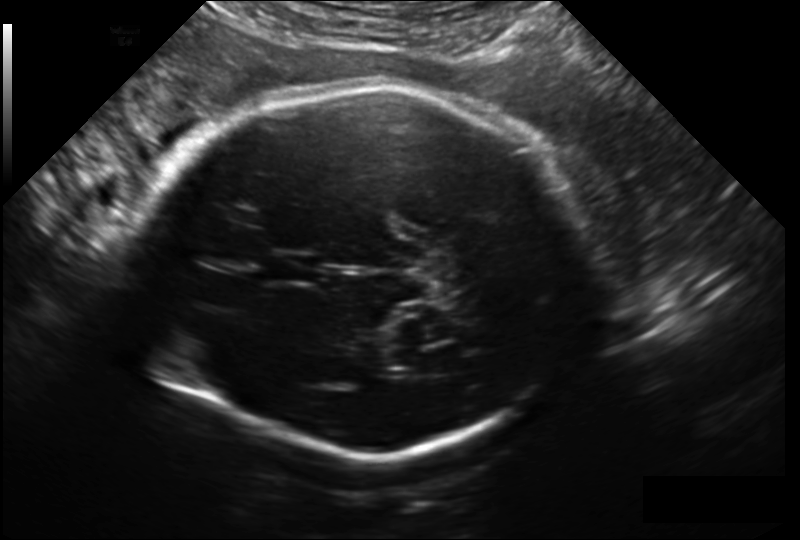
In this fetal head ultrasound, give the bounding box of the lateral ventricle. Image width: 167.2 mm.

[386,349,443,376]